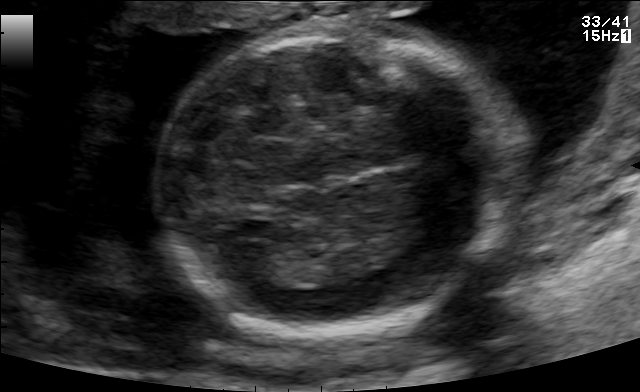
Identify the standard plane in this ultrasound image: fetal abdomen, fetal brain, fetal femur, fetal thorax, maternal cervix, or other. If it's fetal brain and one of the three standard brain planes (trans-thalamic, trans-cerebellum, trans-ventricular), name which.

Fetal brain (trans-thalamic plane)